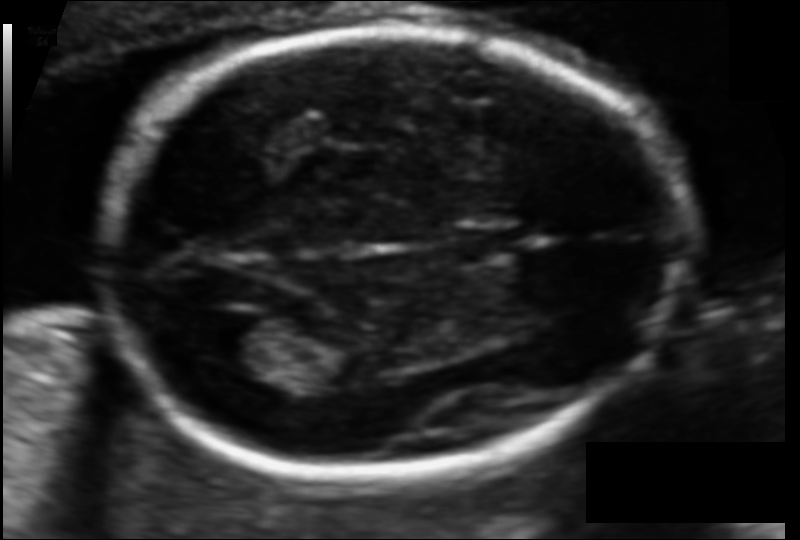
Measure the fetal head circumference shown in this ultrasound image. Image width: 77.8 mm.

Head circumference: 163.9 mm.